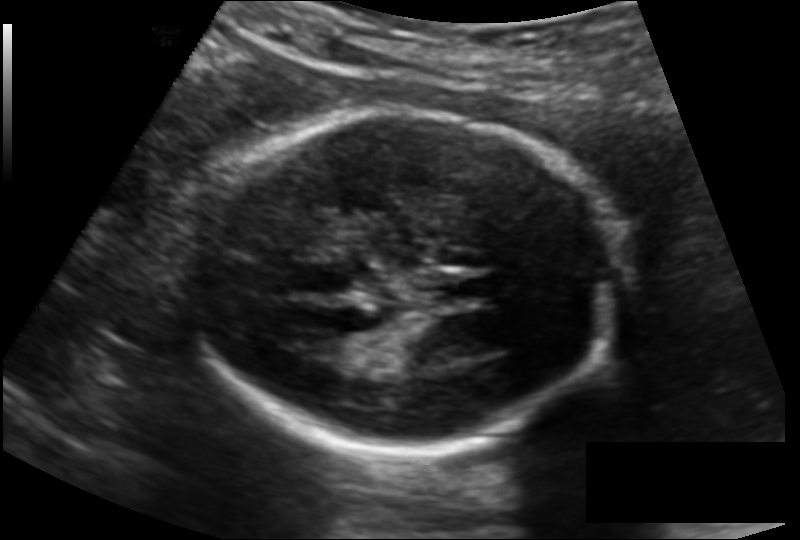
Measure the fetal head circumference shown in this ultrasound image. Image width: 107.6 mm.

Head circumference: 168.3 mm.